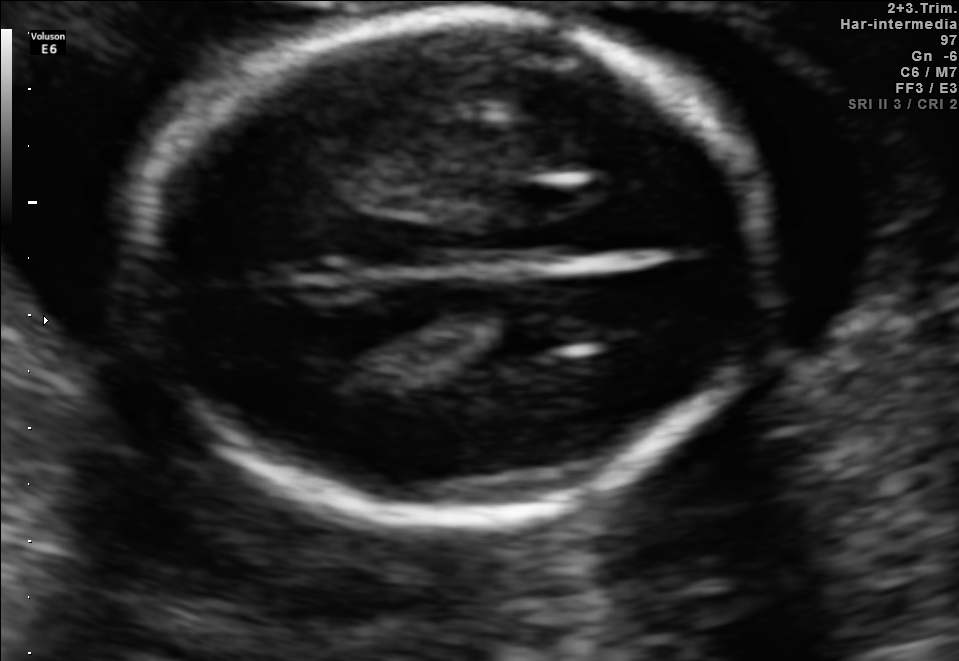
In this fetal brain, trans-thalamic plane, give bounding boxes for the head outline, cavum septum pellucidum (CSP), and lateral ventricle (LV), where visible.

Head: [125,17,768,518]